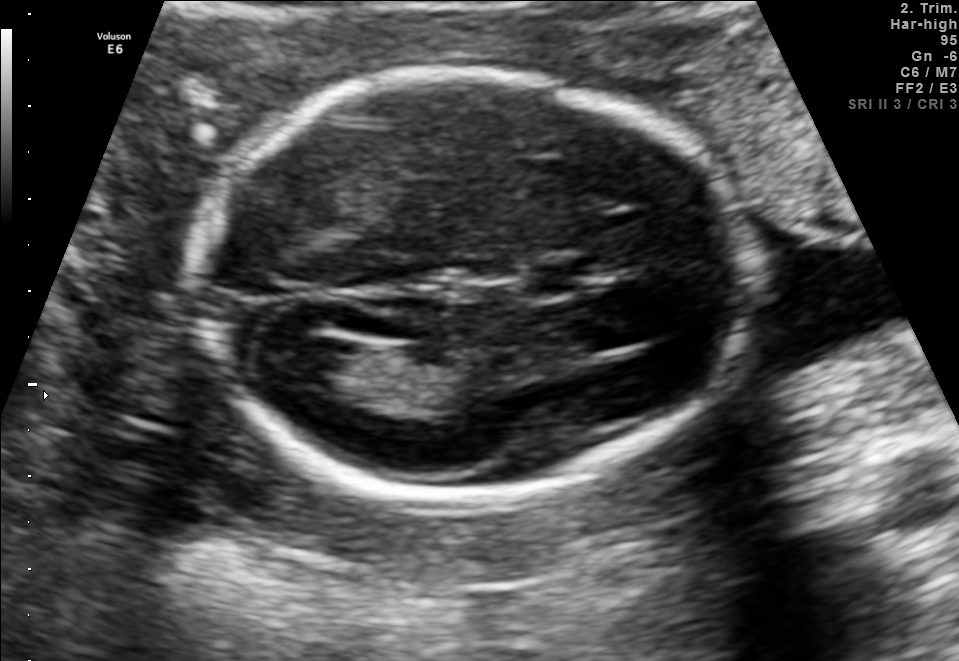
In this fetal brain, trans-ventricular plane, give the bounding box of the cavum septum pellucidum.

[521,248,609,306]